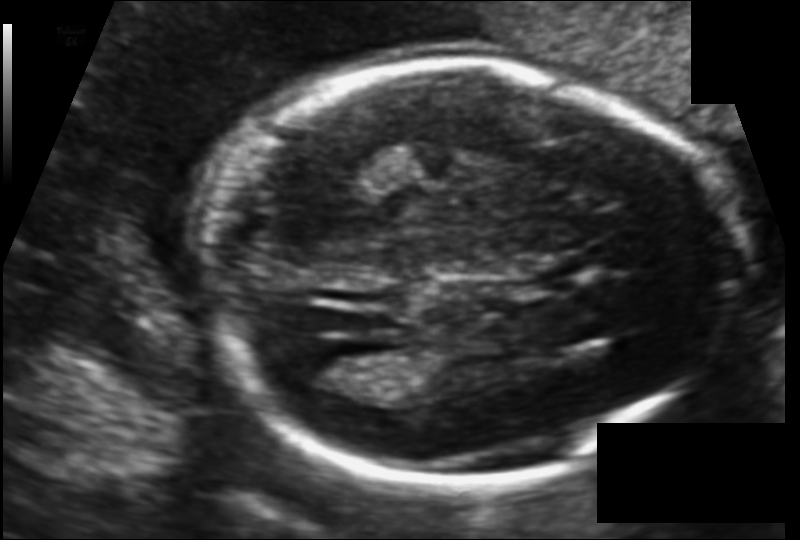
In this fetal head ultrasound, give bounding boxes for the head outline, cavum septum pellucidum (CSP), and lateral ventricle (LV), where visible. Image width: 93.1 mm.

Head: [198,60,736,485]
Lateral ventricle: [289,342,376,396]